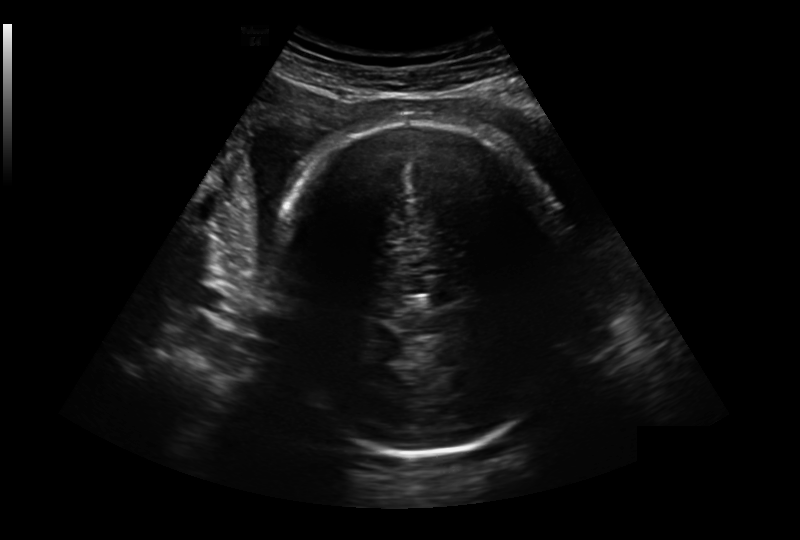
What is the fetal head circumference? Image width is 225.0 mm.

284.0 mm